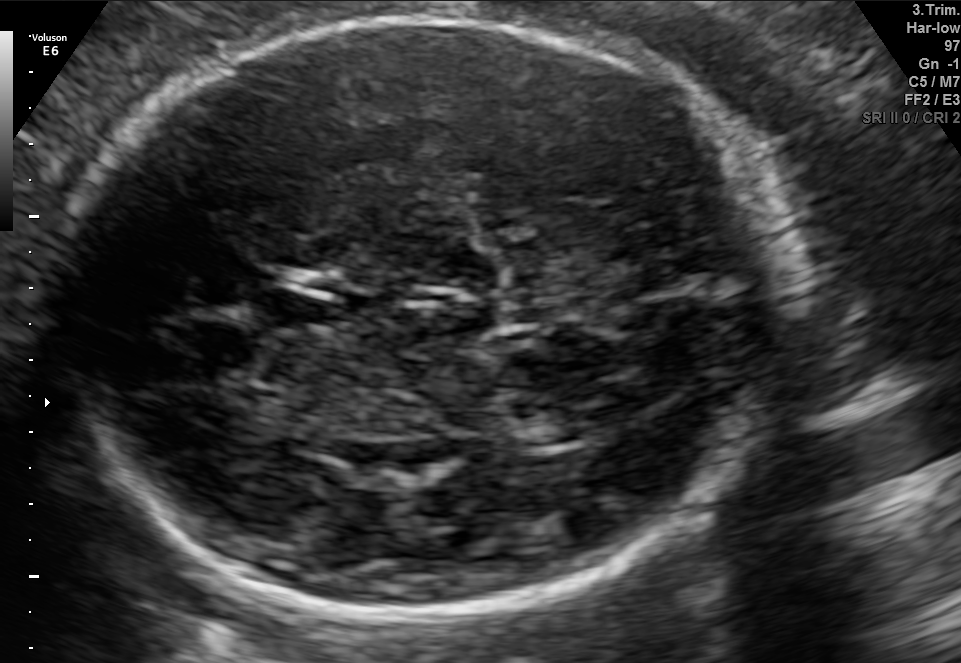
In this fetal brain, trans-thalamic plane, give the bounding box of the cavum septum pellucidum.

[251,283,335,336]